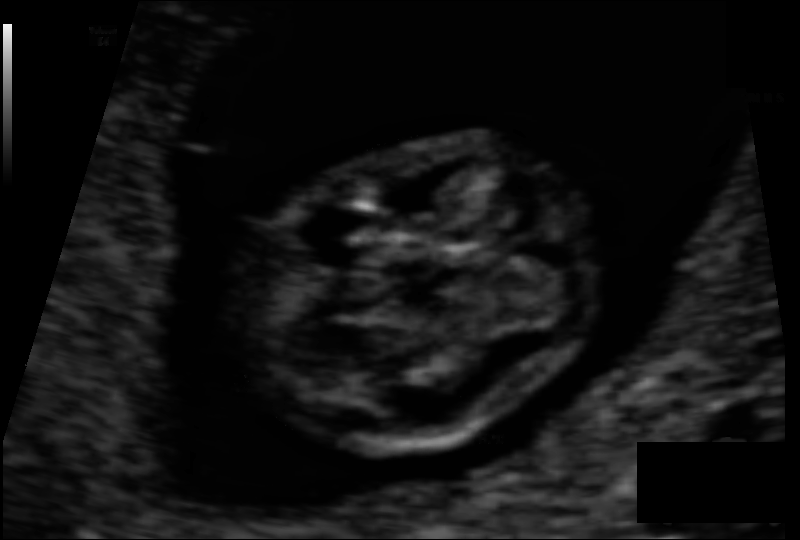
Fetal head ultrasound. Image width: 48.2 mm. Where is the fetal head?

Head bounding box: [245,141,596,446]